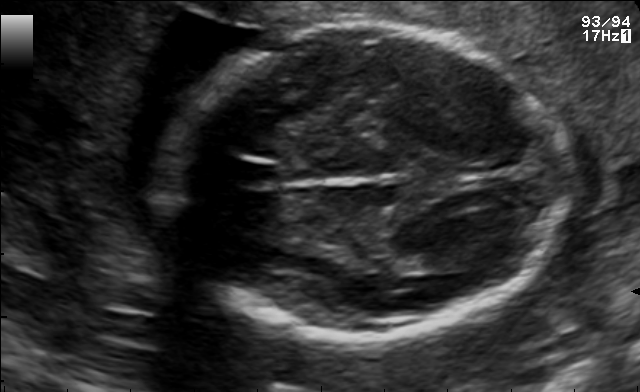
Fetal brain, trans-thalamic plane. Locate the fetal head.

Head: [155,27,567,339]